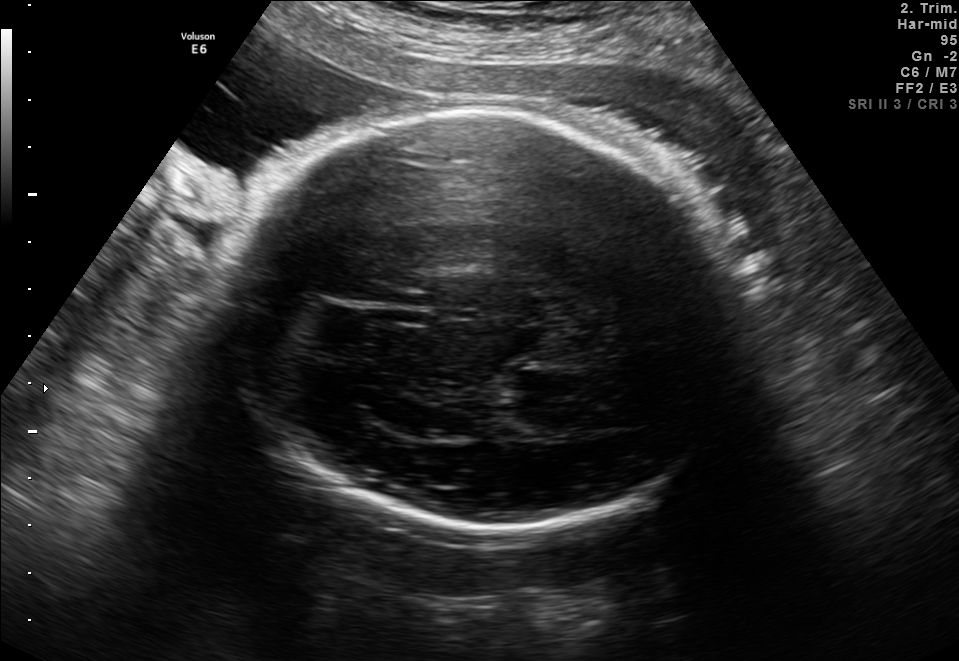
In this fetal brain, trans-thalamic plane, give the bounding box of the fetal head.

[233,112,738,535]